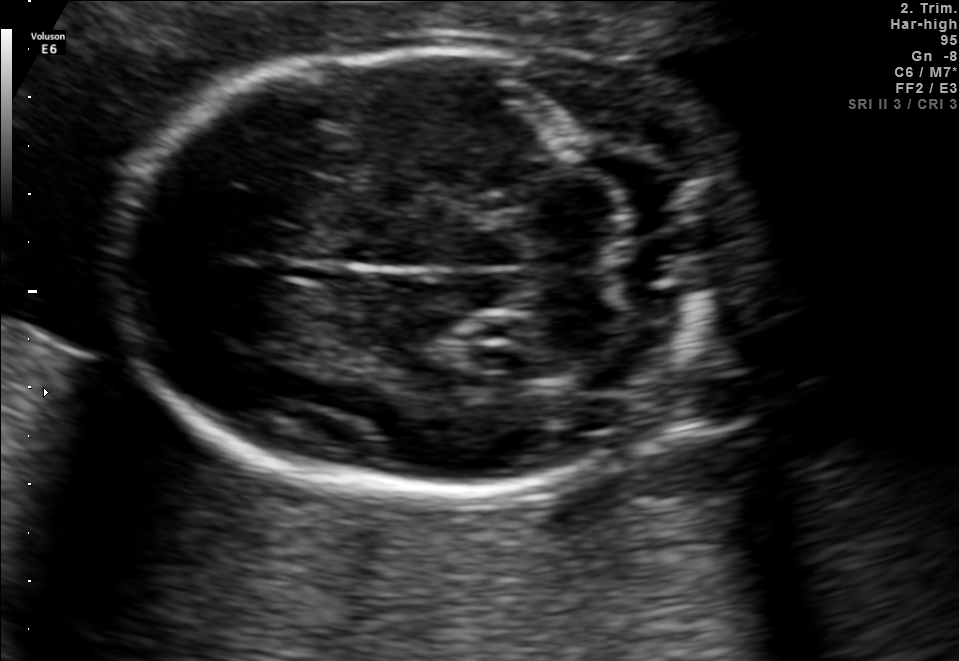
Identify the standard plane in this ultrasound image: fetal abdomen, fetal brain, fetal femur, fetal thorax, maternal cervix, or other. If it's fetal brain and one of the three standard brain planes (trans-thalamic, trans-cerebellum, trans-ventricular), name which.

Fetal brain (trans-cerebellum plane)